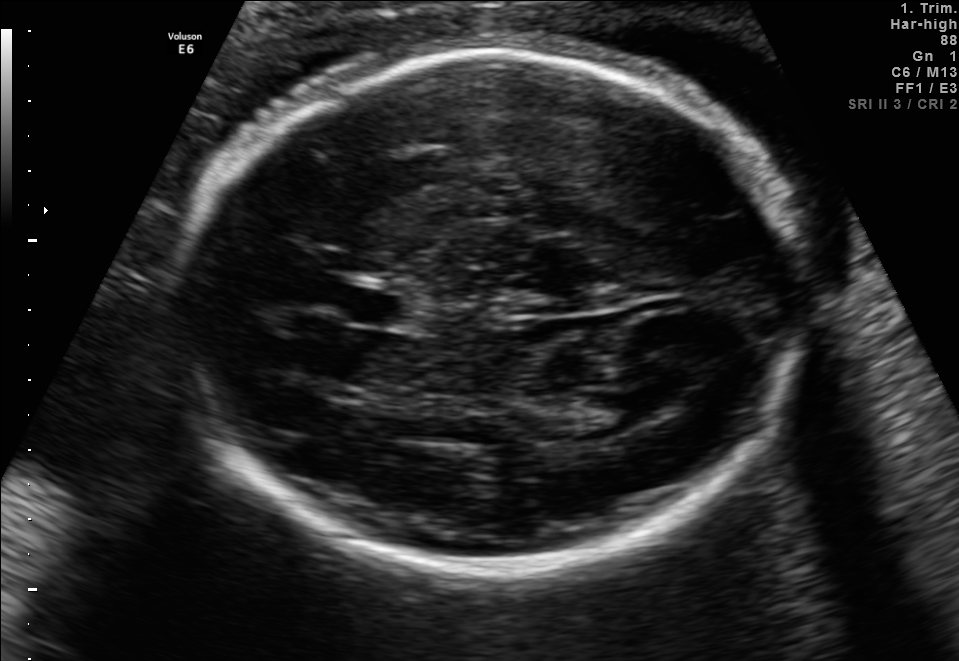
This is a 2D ultrasound frame. Does it show fetal abdomen, fetal brain, fetal femur, fetal thorax, maternal cervix, or other? If it's fetal brain and one of the three standard brain planes (trans-thalamic, trans-cerebellum, trans-ventricular), name which.

Fetal brain (trans-thalamic plane)